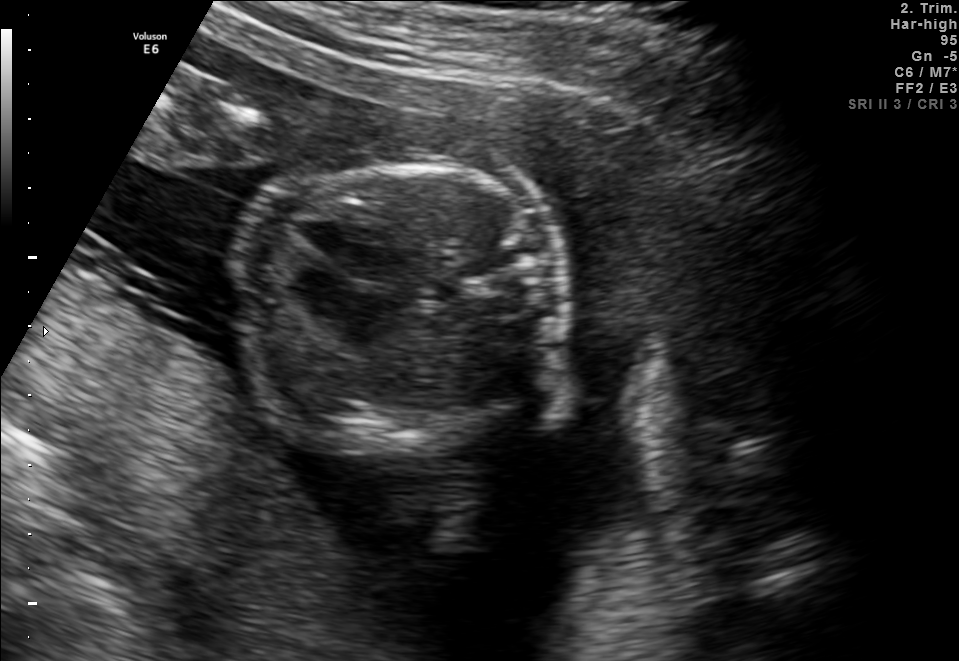
This is a 2D ultrasound frame. Does it show fetal abdomen, fetal brain, fetal femur, fetal thorax, maternal cervix, or other? If it's fetal brain and one of the three standard brain planes (trans-thalamic, trans-cerebellum, trans-ventricular), name which.

Fetal thorax